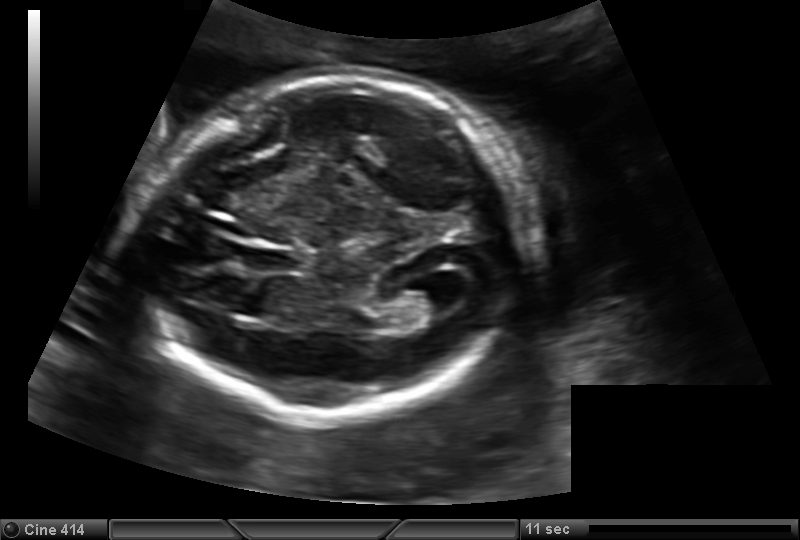
Fetal head ultrasound. Image width: 120.0 mm. Give [x1,y1,x2,y2] bounding boxes for each visible structure among: fetal head, CSP, LV.

Head: [143,76,523,417]
CSP: [243,245,295,273]
Lateral ventricle: [394,273,457,326]